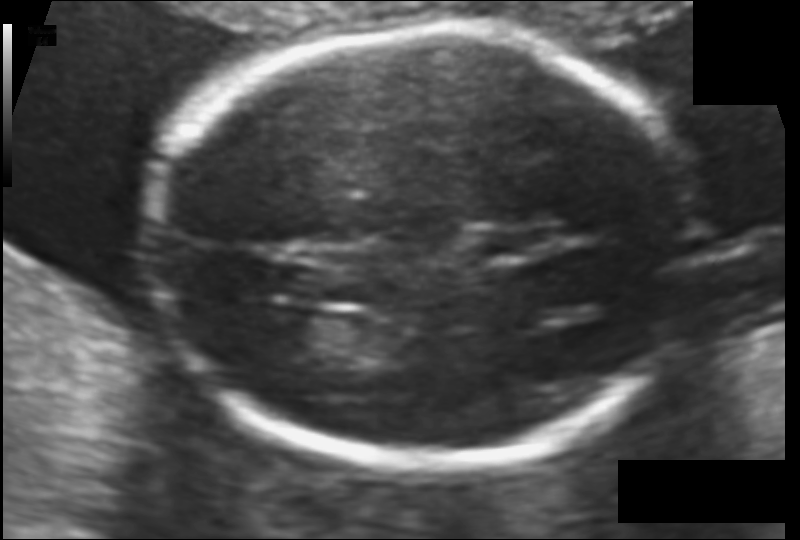
Fetal head ultrasound. Image width: 82.1 mm. Give [x1,y1,x2,y2] bounding boxes for each visible structure among: fetal head, CSP, LV.

Head: [149,29,697,465]